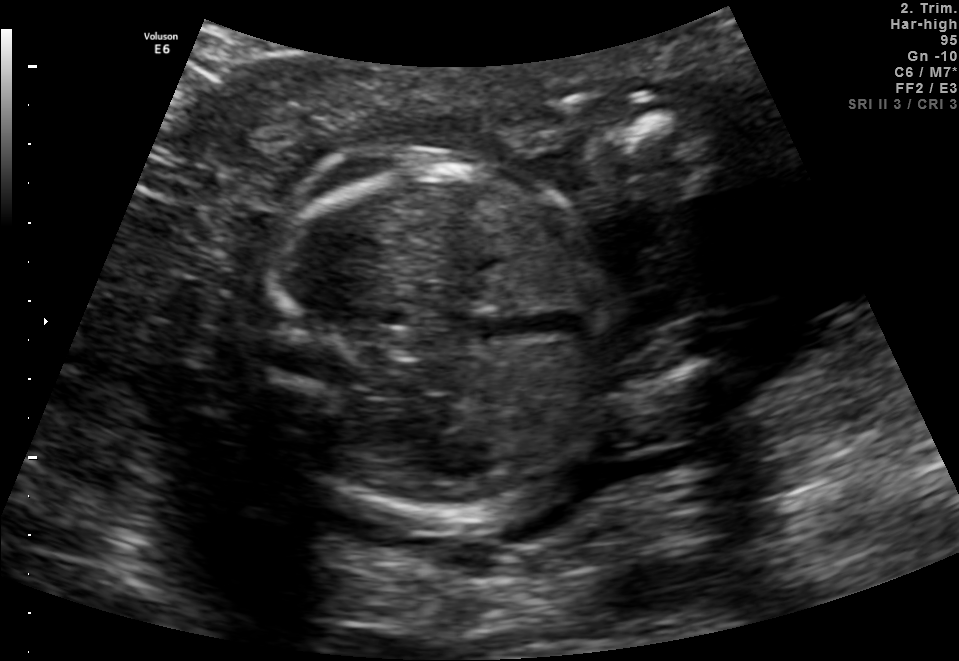
Classify this ultrasound image as one of these — fetal abdomen, fetal brain, fetal femur, fetal thorax, maternal cervix, or other. If it's fetal brain and one of the three standard brain planes (trans-thalamic, trans-cerebellum, trans-ventricular), name which.

Fetal abdomen